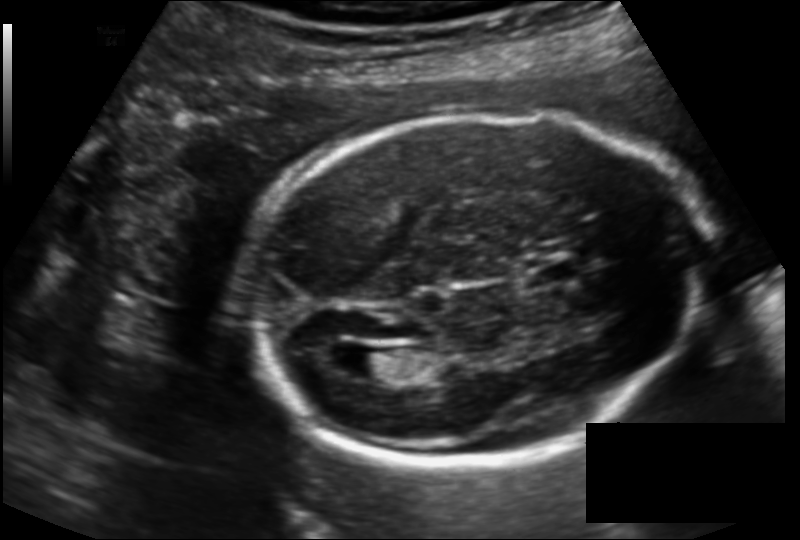
In this fetal head ultrasound, give bounding boxes for the head outline, cavum septum pellucidum (CSP), and lateral ventricle (LV), where visible. Image width: 114.4 mm.

Head: [242,110,708,464]
CSP: [522,257,578,291]
Lateral ventricle: [344,345,400,380]